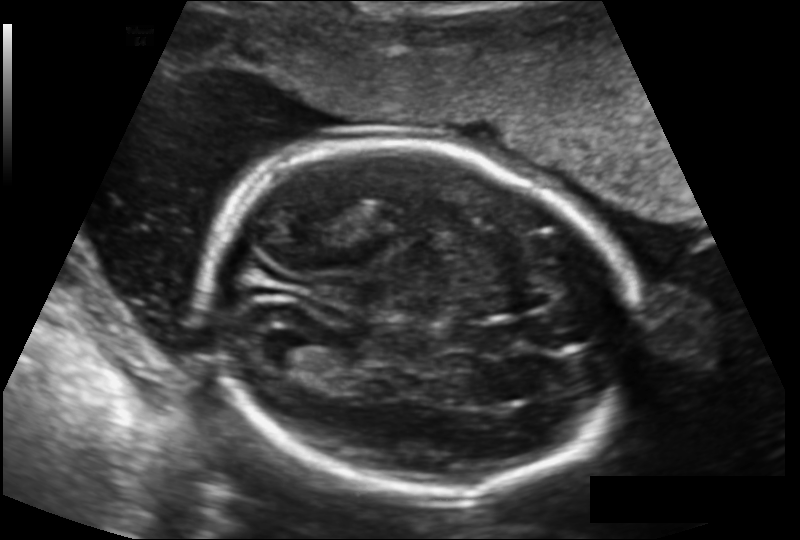
What is the fetal head circumference? Image width is 114.2 mm.

183.7 mm